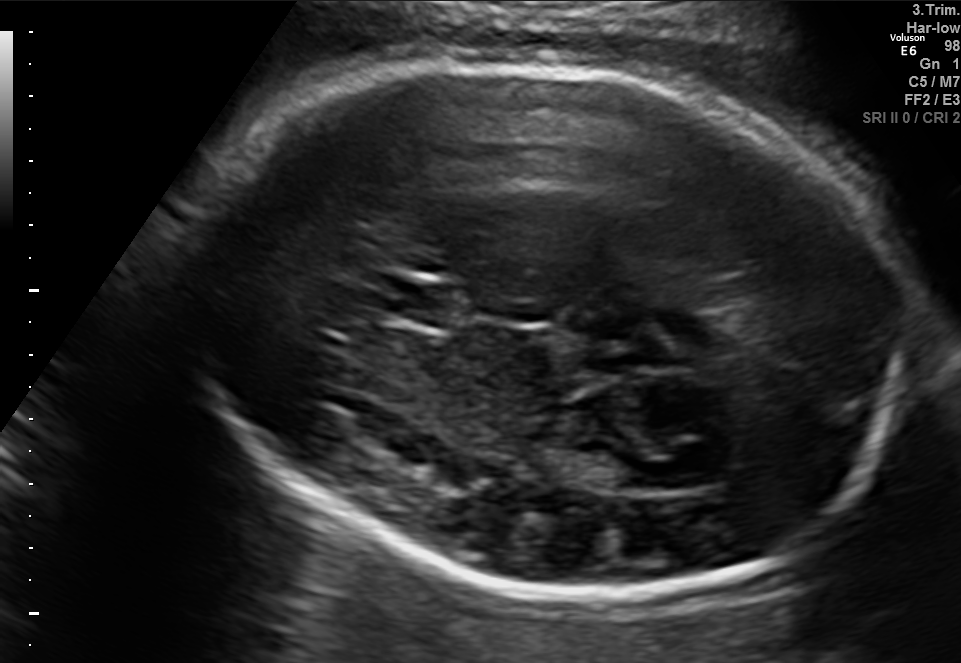
In this fetal brain, trans-thalamic plane, give bounding boxes for the head outline, cavum septum pellucidum (CSP), and lateral ventricle (LV), where visible.

Head: [178,62,927,593]
CSP: [377,277,473,331]
Lateral ventricle: [562,449,652,491]